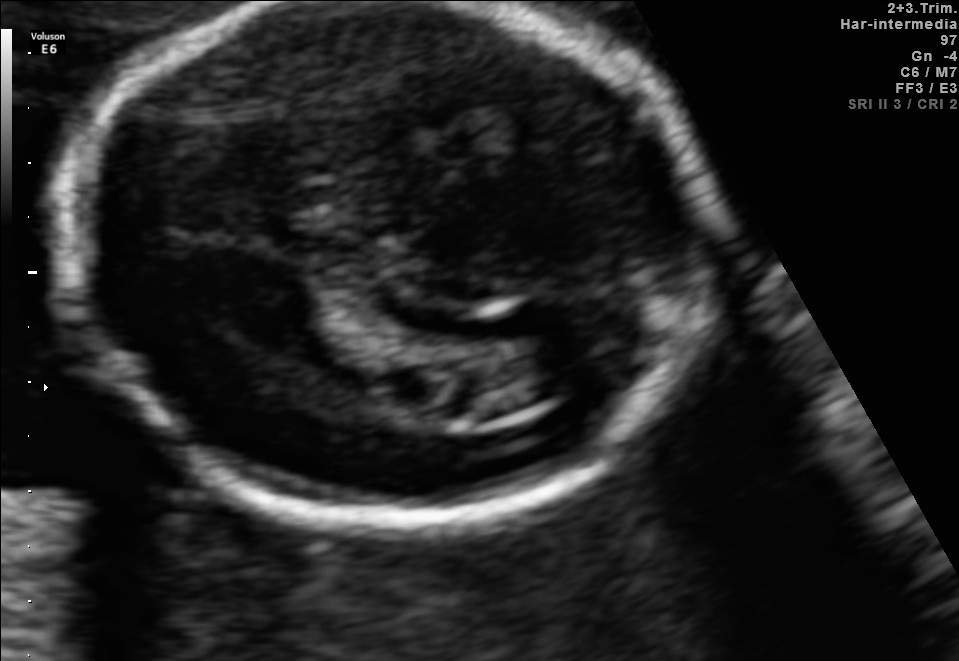
Fetal brain, trans-ventricular plane. Locate the fetal head.

Head: [47,3,736,542]